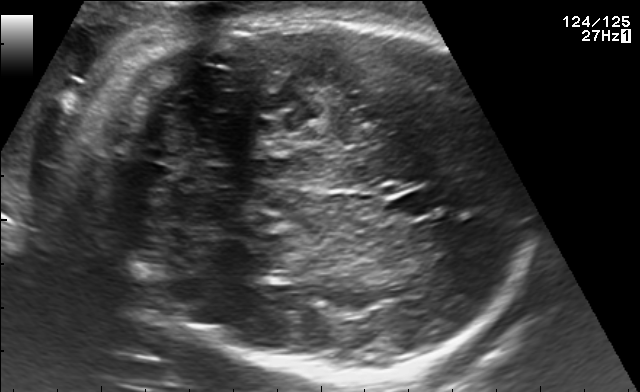
Fetal brain, trans-cerebellum plane. Where is the cavum septum pellucidum?

CSP bounding box: [382,184,441,230]